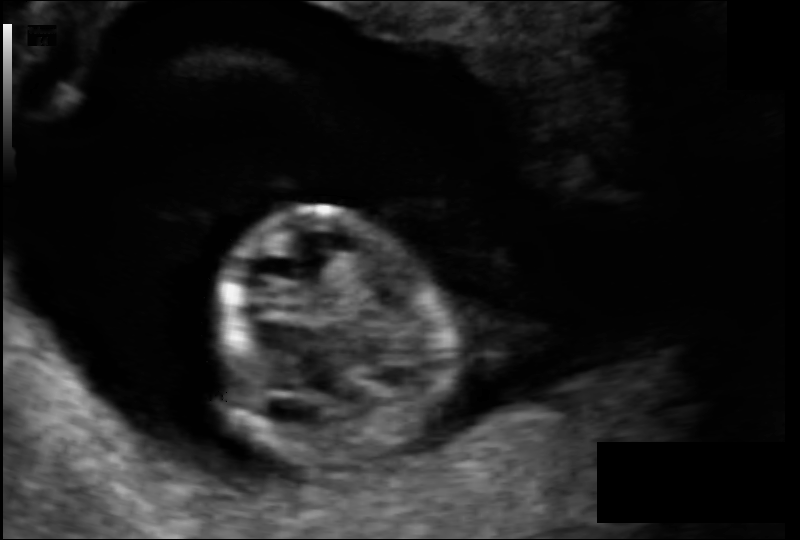
Estimate the fetal head circumference from this 2D ultrasound.

Head circumference: 80.7 mm (image width 78.9 mm).